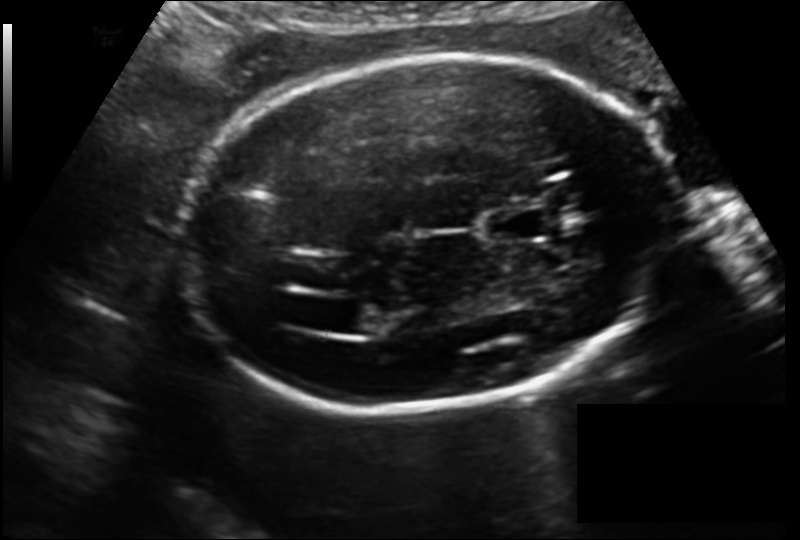
In this fetal head ultrasound, give the bounding box of the lateral ventricle. Image width: 120.3 mm.

[329,299,391,335]